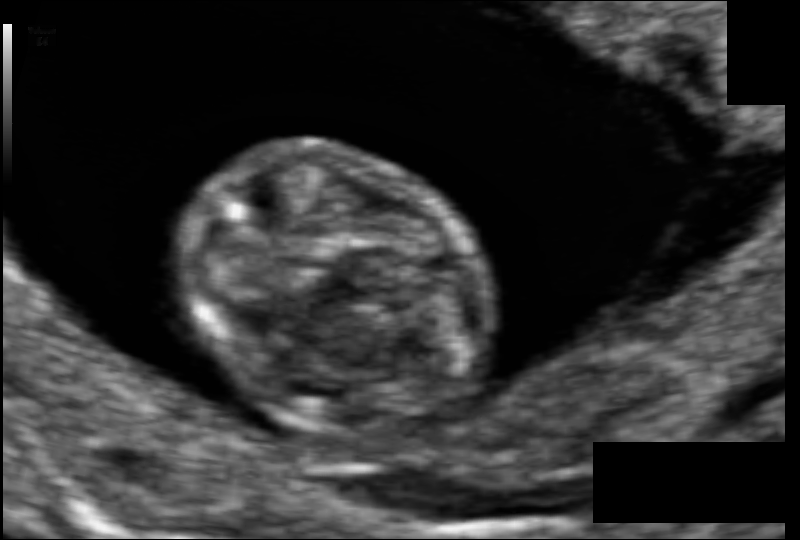
From this fetal ultrasound, estimate the head circumference (image width 49.0 mm).

Head circumference: 59.8 mm.